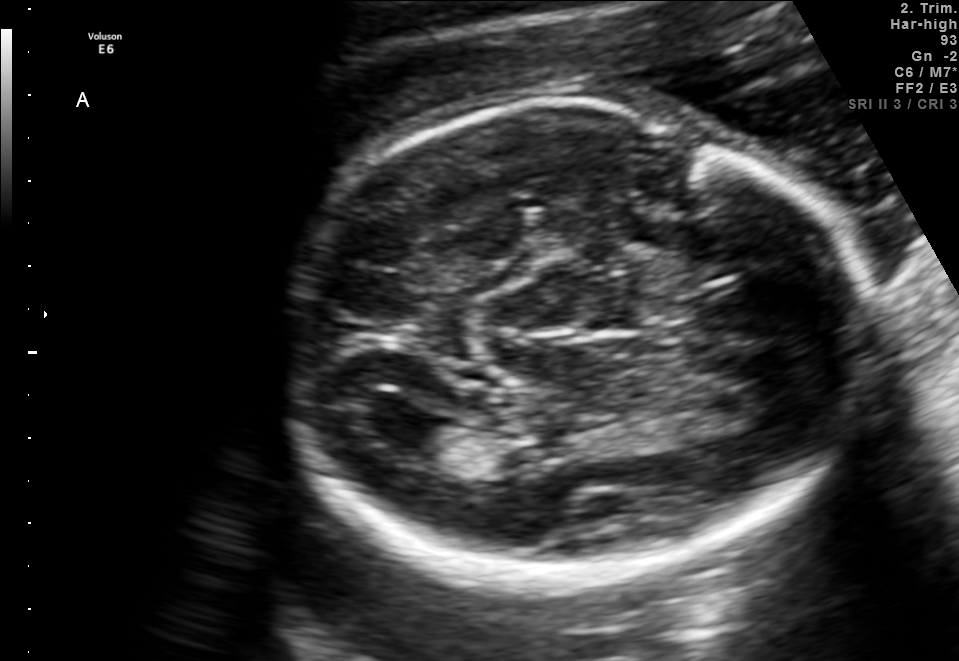
Fetal brain, trans-ventricular plane. Locate the fetal head and, if visible, the cavum septum pellucidum (CSP) and lateral ventricle (LV). Give bounding boxes as [x1,y1,x2,y2].

Head: [271,101,880,598]
Lateral ventricle: [363,394,451,460]